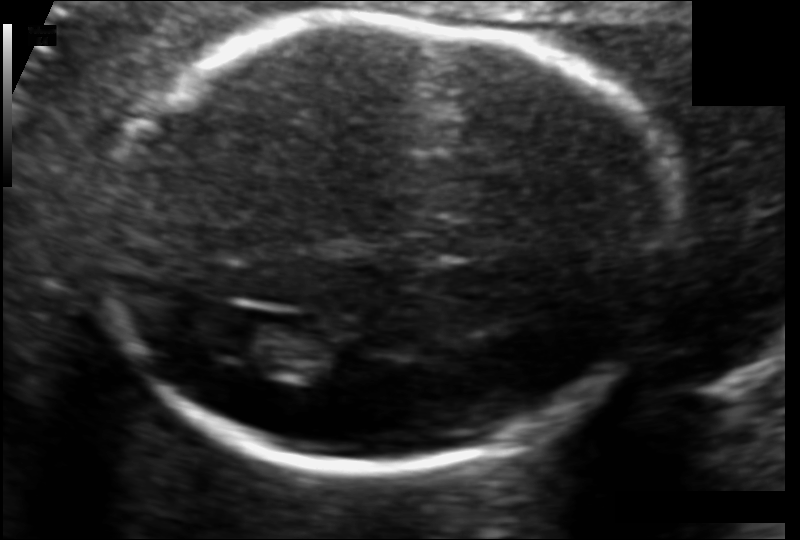
Fetal head ultrasound. Image width: 84.9 mm. Locate the fetal head.

Head: [100,16,667,470]